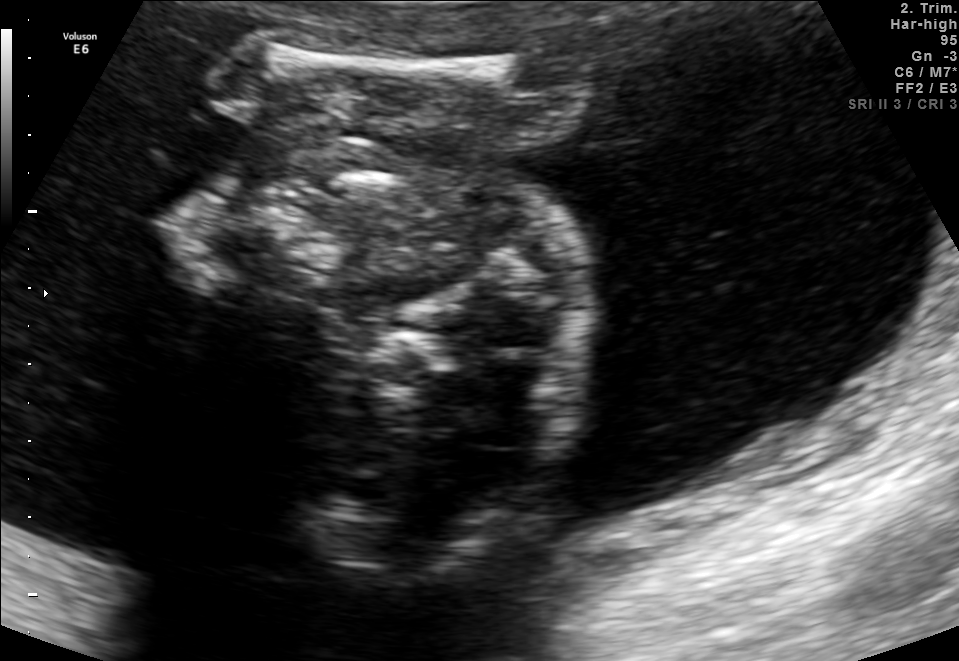
Classify this ultrasound image as one of these — fetal abdomen, fetal brain, fetal femur, fetal thorax, maternal cervix, or other. If it's fetal brain and one of the three standard brain planes (trans-thalamic, trans-cerebellum, trans-ventricular), name which.

Other